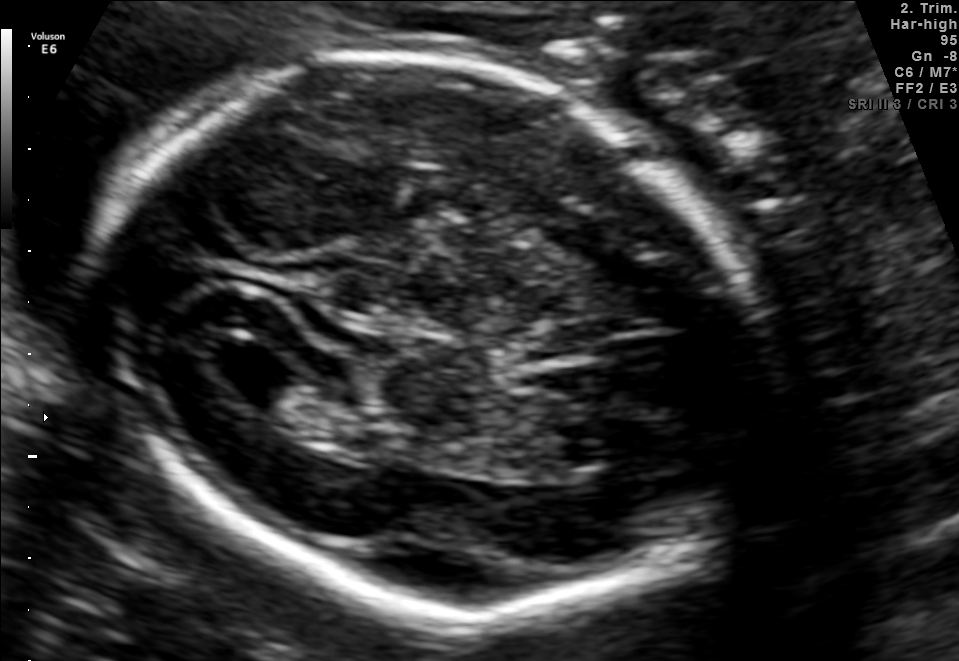
In this fetal brain, trans-ventricular plane, give the bounding box of the lateral ventricle.

[200,320,306,420]